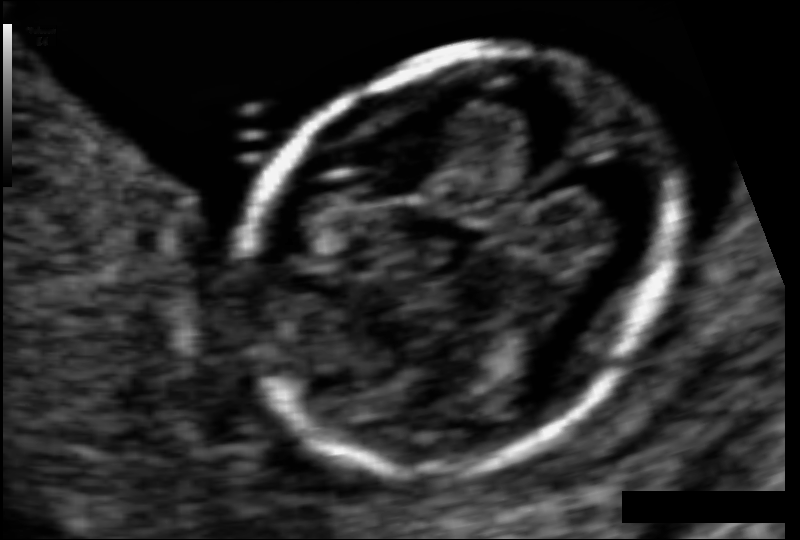
Fetal head ultrasound. Image width: 48.5 mm. Locate the fetal head.

Head: [240,47,672,469]